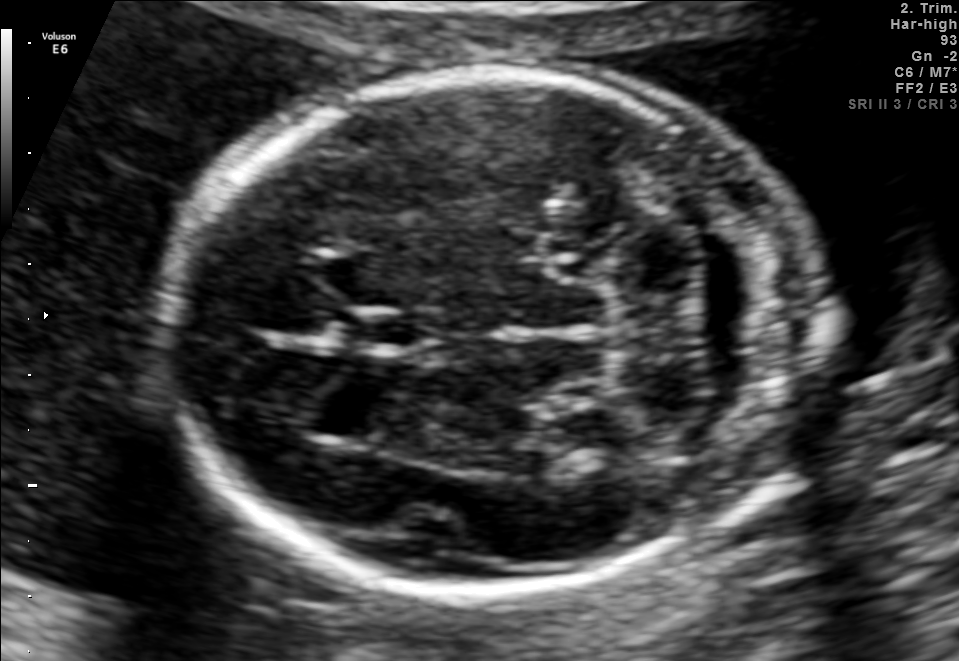
Fetal brain, trans-cerebellum plane. Locate the cavum septum pellucidum.

CSP: [342,311,429,350]